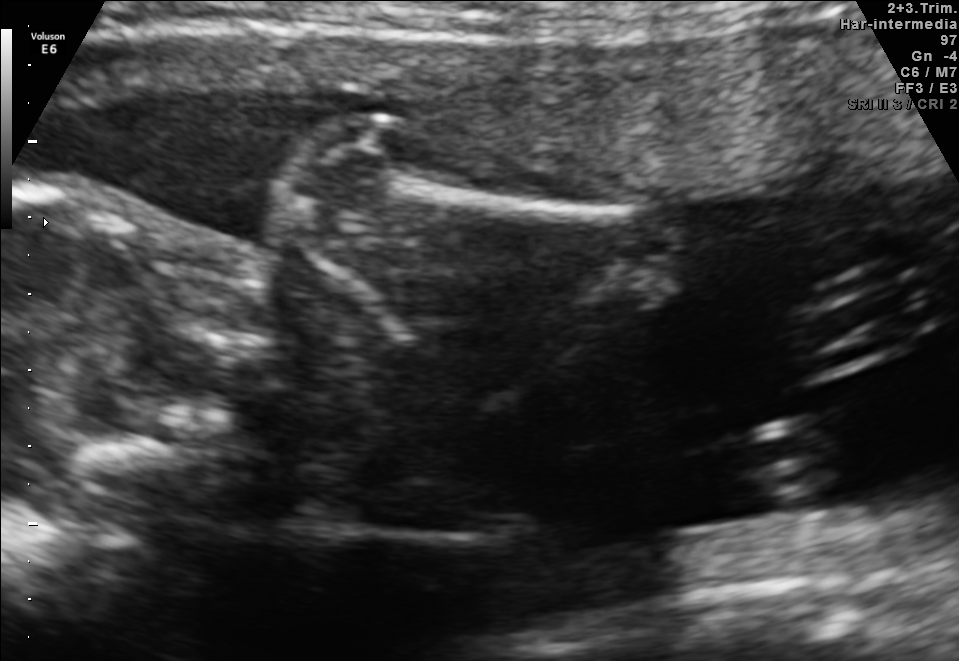
Identify the standard plane in this ultrasound image: fetal abdomen, fetal brain, fetal femur, fetal thorax, maternal cervix, or other. If it's fetal brain and one of the three standard brain planes (trans-thalamic, trans-cerebellum, trans-ventricular), name which.

Other